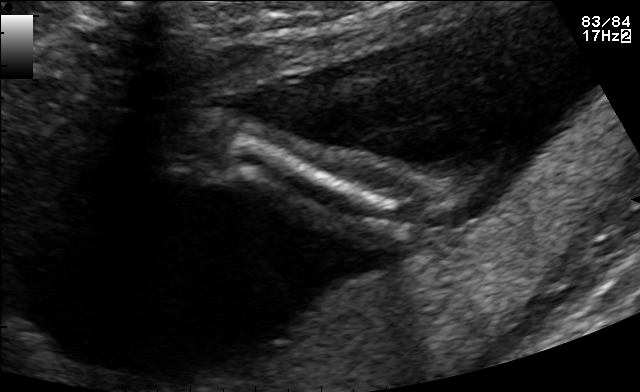
Which standard ultrasound plane is shown: fetal abdomen, fetal brain, fetal femur, fetal thorax, maternal cervix, or other? If it's fetal brain and one of the three standard brain planes (trans-thalamic, trans-cerebellum, trans-ventricular), name which.

Other